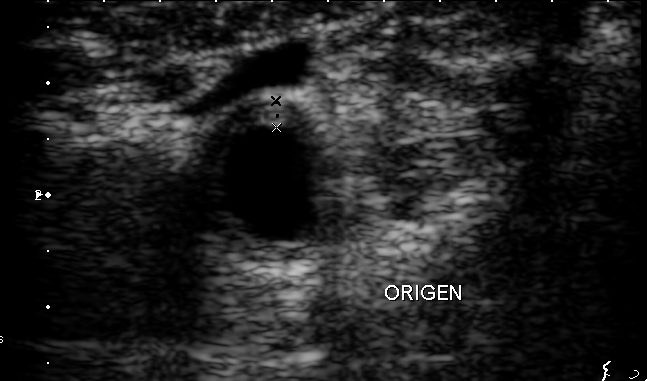
Identify the standard plane in this ultrasound image: fetal abdomen, fetal brain, fetal femur, fetal thorax, maternal cervix, or other. If it's fetal brain and one of the three standard brain planes (trans-thalamic, trans-cerebellum, trans-ventricular), name which.

Other